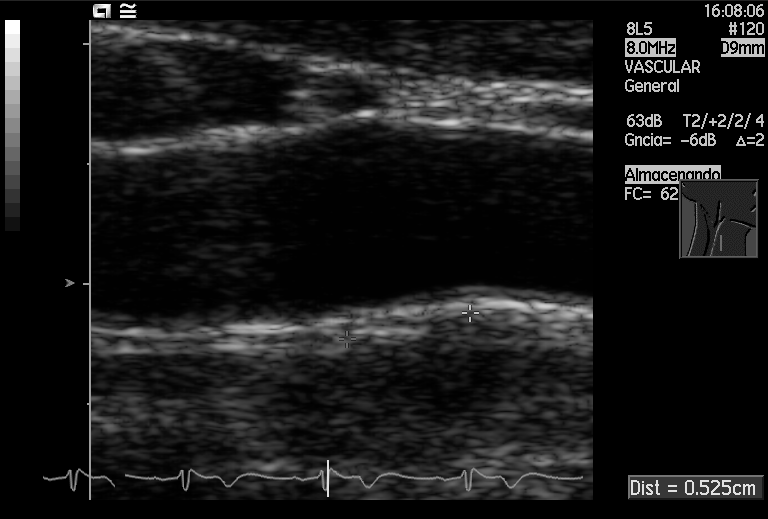
This is a 2D ultrasound frame. Does it show fetal abdomen, fetal brain, fetal femur, fetal thorax, maternal cervix, or other? If it's fetal brain and one of the three standard brain planes (trans-thalamic, trans-cerebellum, trans-ventricular), name which.

Other